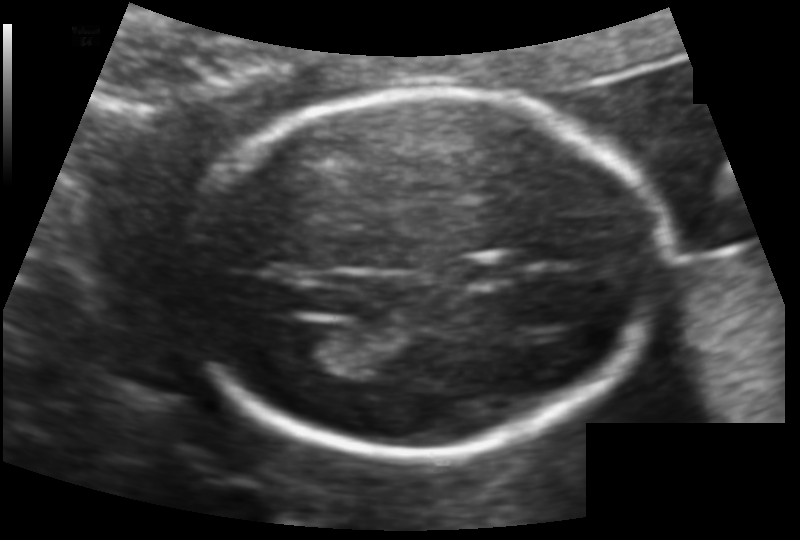
Measure the fetal head circumference shown in this ultrasound image. Image width: 90.1 mm.

Head circumference: 155.9 mm.